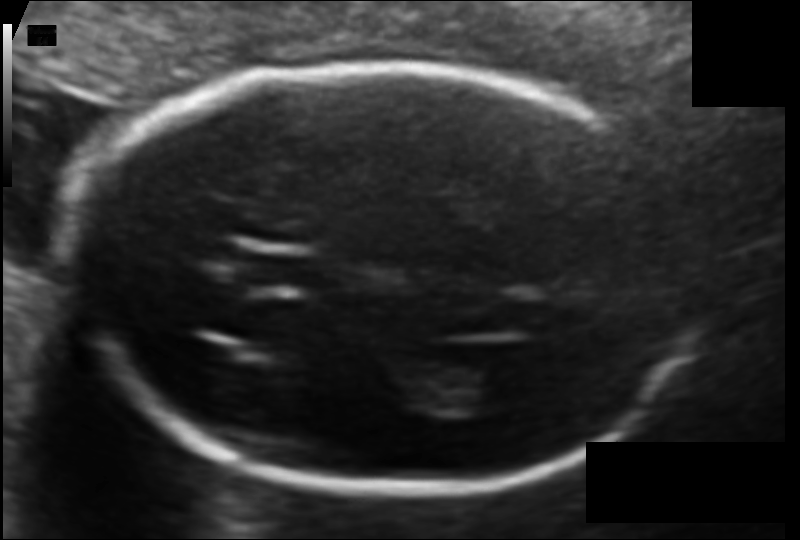
In this fetal head ultrasound, give bounding boxes for the head outline, cavum septum pellucidum (CSP), and lateral ventricle (LV), where visible. Image width: 82.7 mm.

Head: [83,63,705,490]
CSP: [238,247,317,294]
Lateral ventricle: [433,349,527,415]